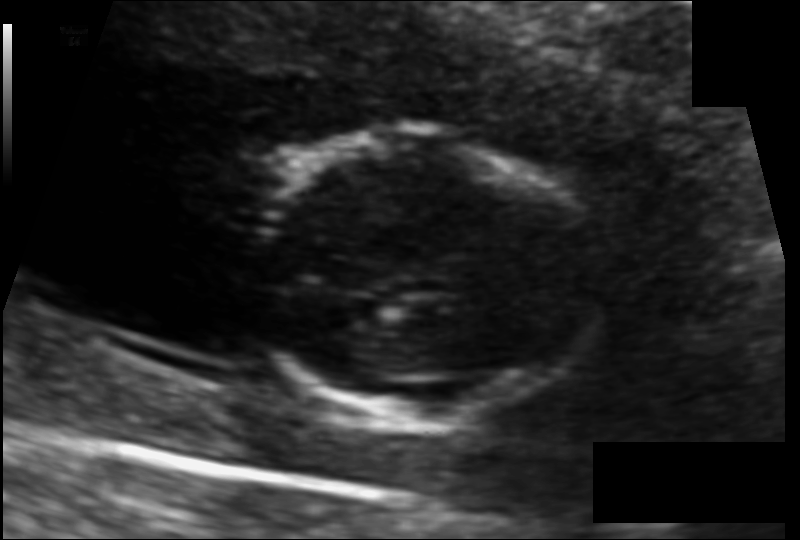
Fetal head ultrasound. Image width: 72.8 mm. Where is the fetal head?

Head bounding box: [249,138,606,418]